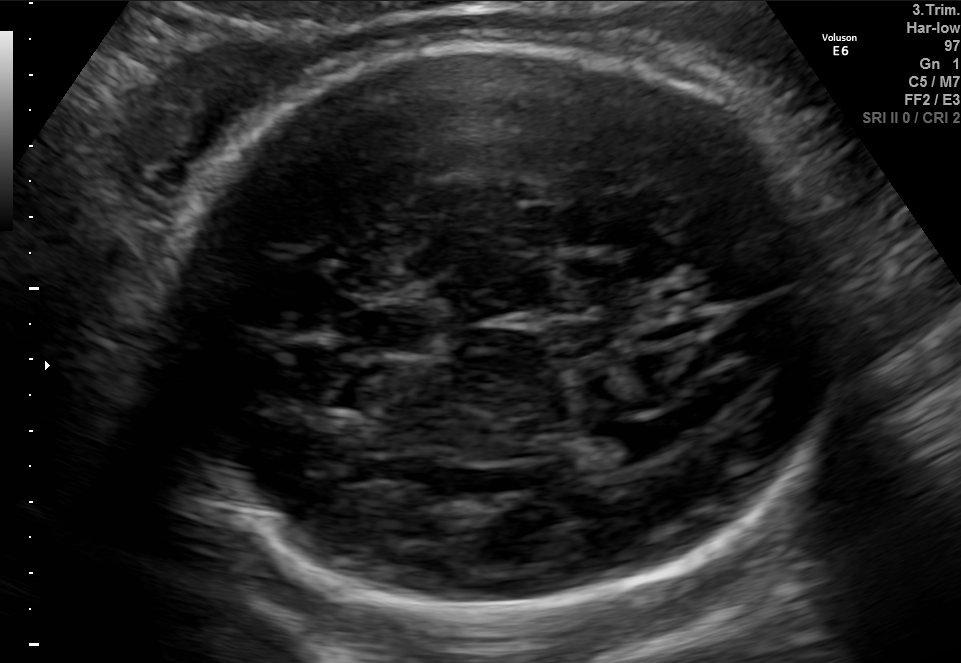
Classify this ultrasound image as one of these — fetal abdomen, fetal brain, fetal femur, fetal thorax, maternal cervix, or other. If it's fetal brain and one of the three standard brain planes (trans-thalamic, trans-cerebellum, trans-ventricular), name which.

Fetal brain (trans-ventricular plane)